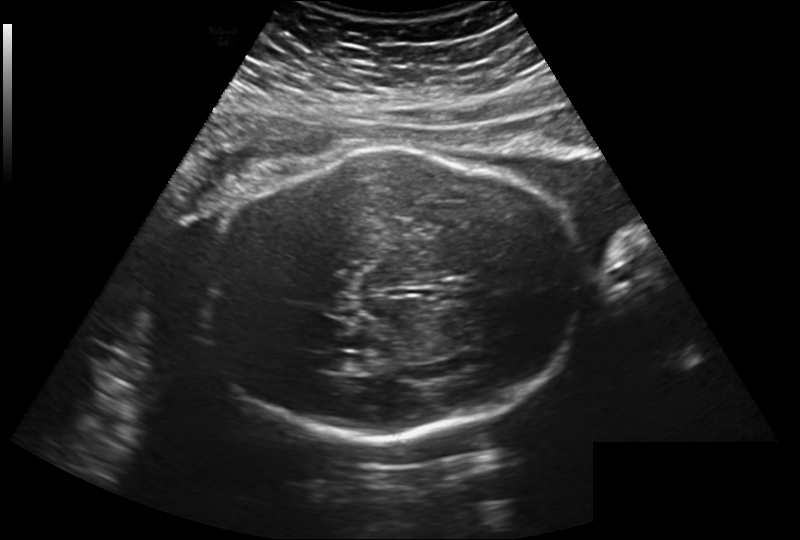
Estimate the fetal head circumference from this 2D ultrasound. Image width: 208.3 mm.

Head circumference: 277.6 mm.